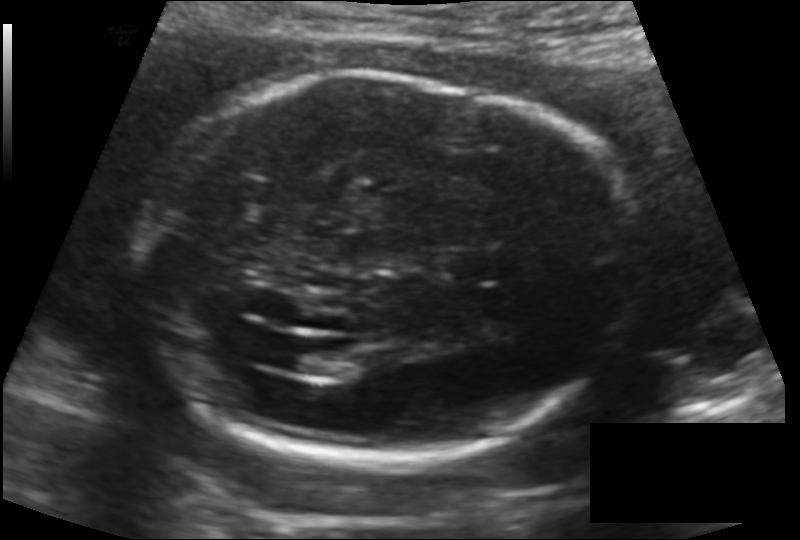
Fetal head ultrasound. Image width: 117.5 mm. Where is the cavum septum pellucidum?

CSP bounding box: [441,248,503,282]